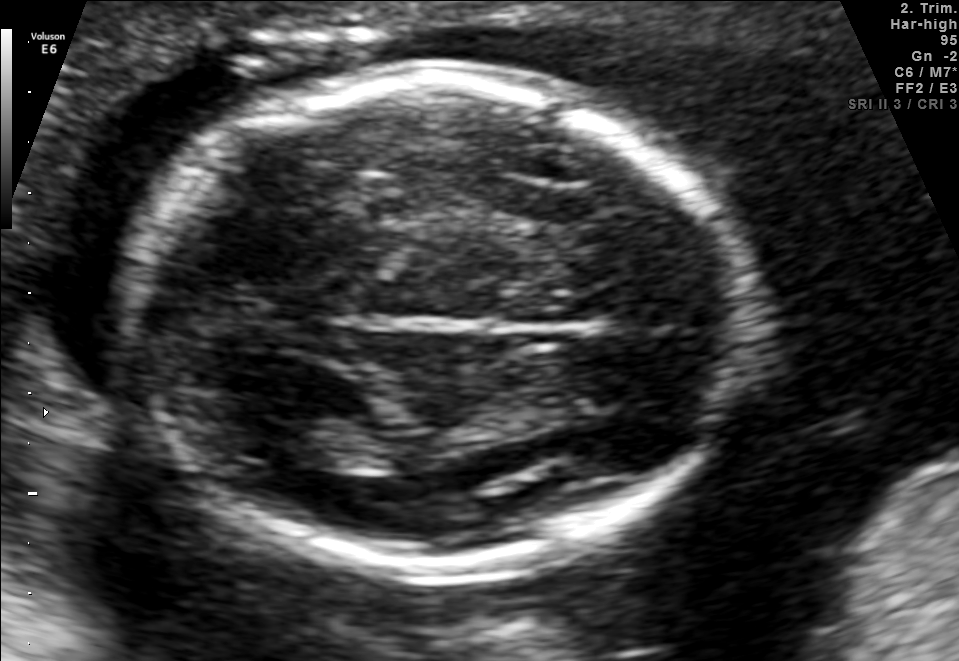
Fetal brain, trans-thalamic plane. Give [x1,y1,x2,y2] bounding boxes for each visible structure among: fetal head, CSP, LV.

Head: [119,76,750,569]
Lateral ventricle: [245,413,345,473]